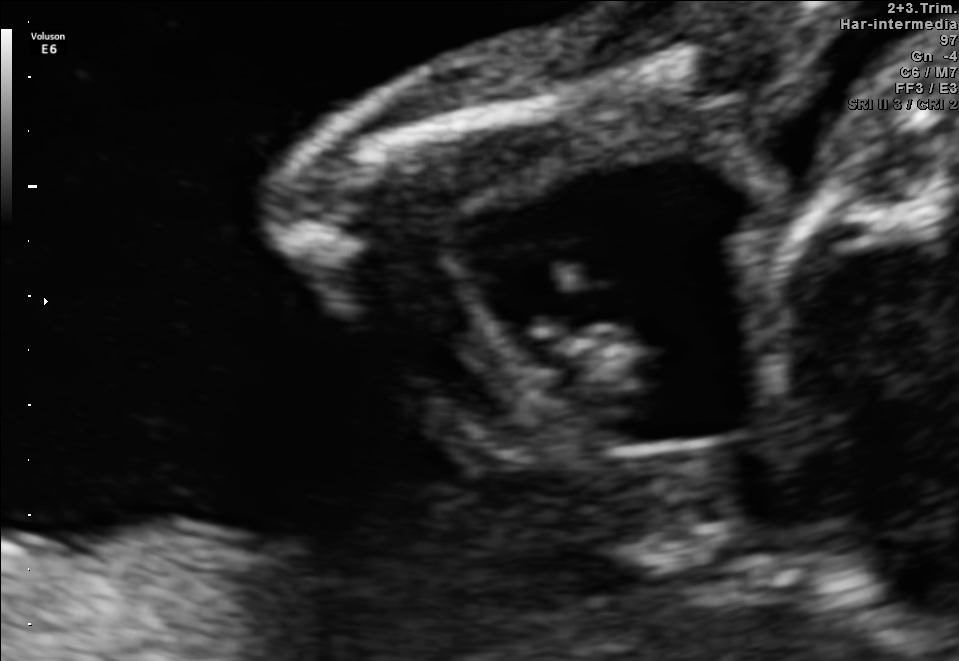
Identify the standard plane in this ultrasound image: fetal abdomen, fetal brain, fetal femur, fetal thorax, maternal cervix, or other. If it's fetal brain and one of the three standard brain planes (trans-thalamic, trans-cerebellum, trans-ventricular), name which.

Other